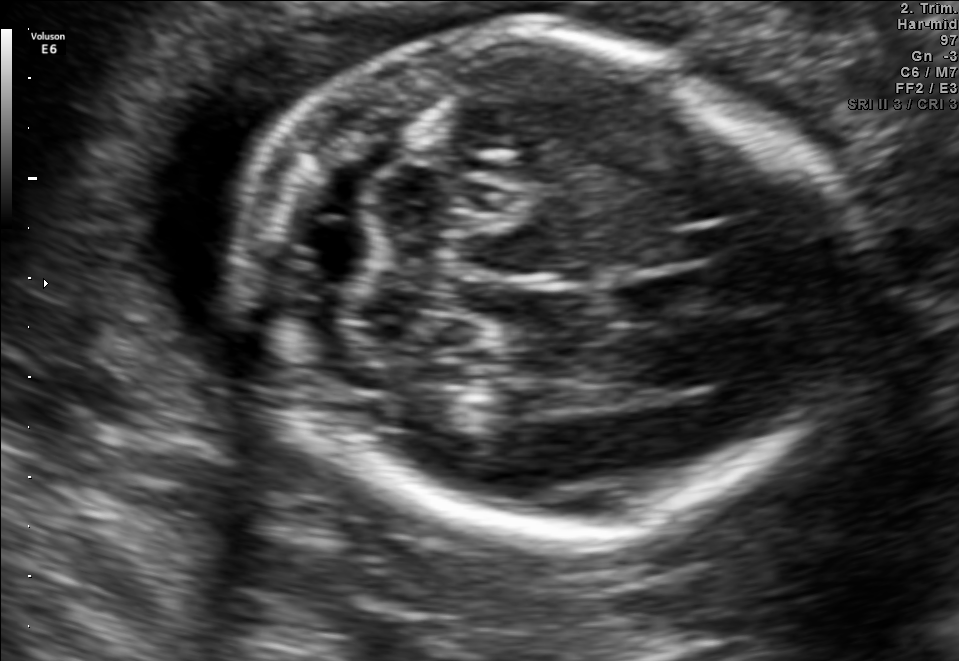
In this fetal brain, trans-cerebellum plane, give the bounding box of the cavum septum pellucidum.

[614,263,718,329]